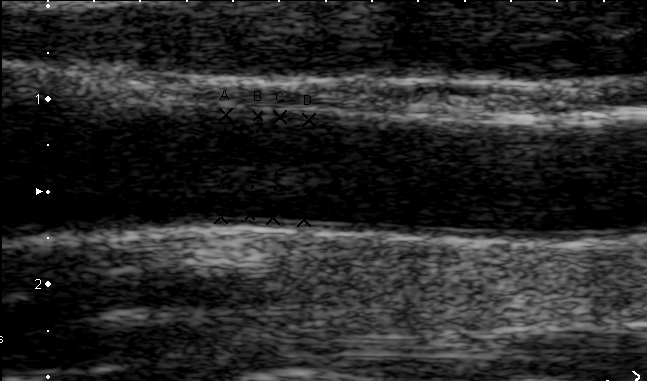
Classify this ultrasound image as one of these — fetal abdomen, fetal brain, fetal femur, fetal thorax, maternal cervix, or other. If it's fetal brain and one of the three standard brain planes (trans-thalamic, trans-cerebellum, trans-ventricular), name which.

Other